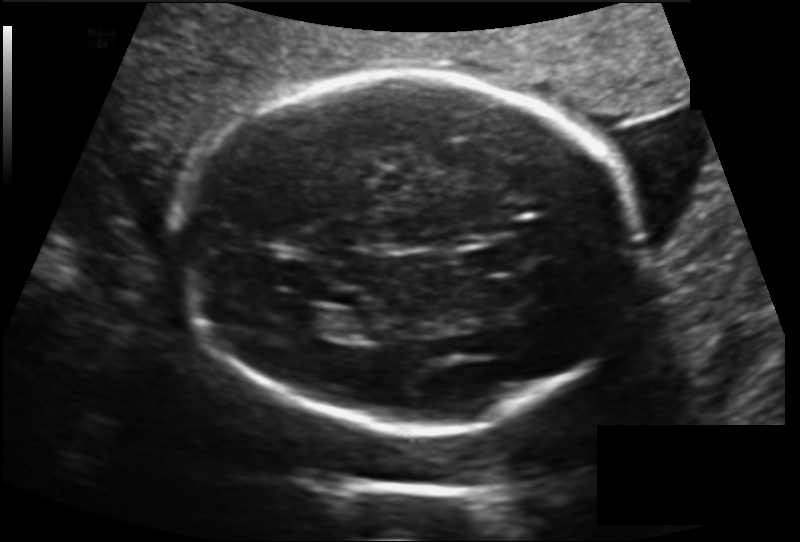
In this fetal head ultrasound, give the bounding box of the cavum septum pellucidum. Image width: 127.7 mm.

[458,238,521,282]